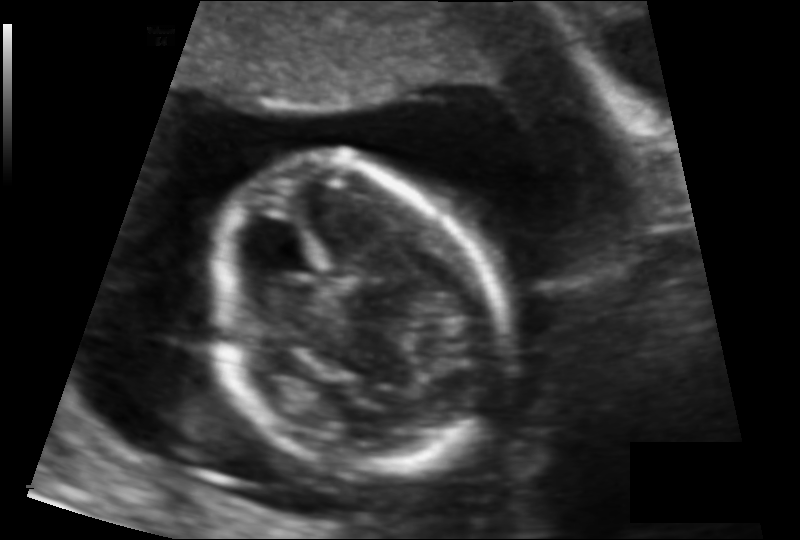
Fetal head ultrasound. Image width: 82.6 mm. Where is the fetal head?

Head bounding box: [211,157,504,473]